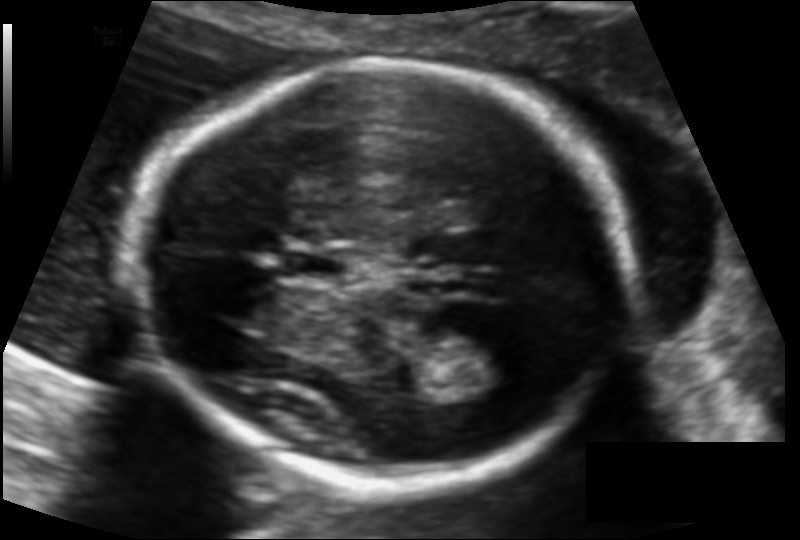
Estimate the fetal head circumference from this 2D ultrasound.

Head circumference: 171.2 mm (image width 90.8 mm).